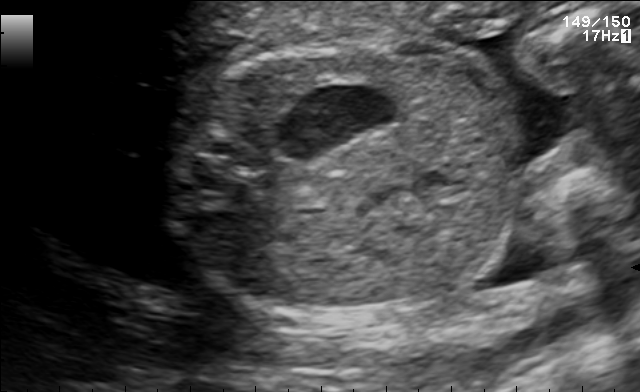
Classify this ultrasound image as one of these — fetal abdomen, fetal brain, fetal femur, fetal thorax, maternal cervix, or other. If it's fetal brain and one of the three standard brain planes (trans-thalamic, trans-cerebellum, trans-ventricular), name which.

Fetal abdomen